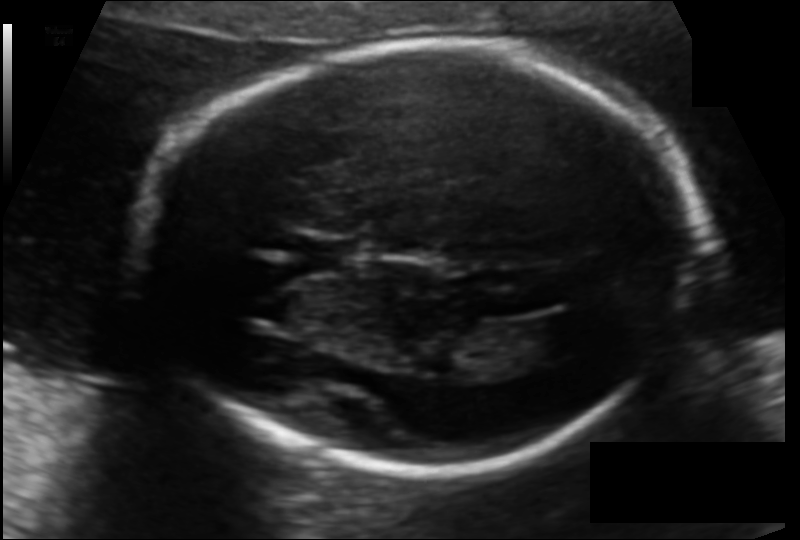
In this fetal head ultrasound, give the bounding box of the lateral ventricle. Image width: 97.4 mm.

[512,309,589,365]